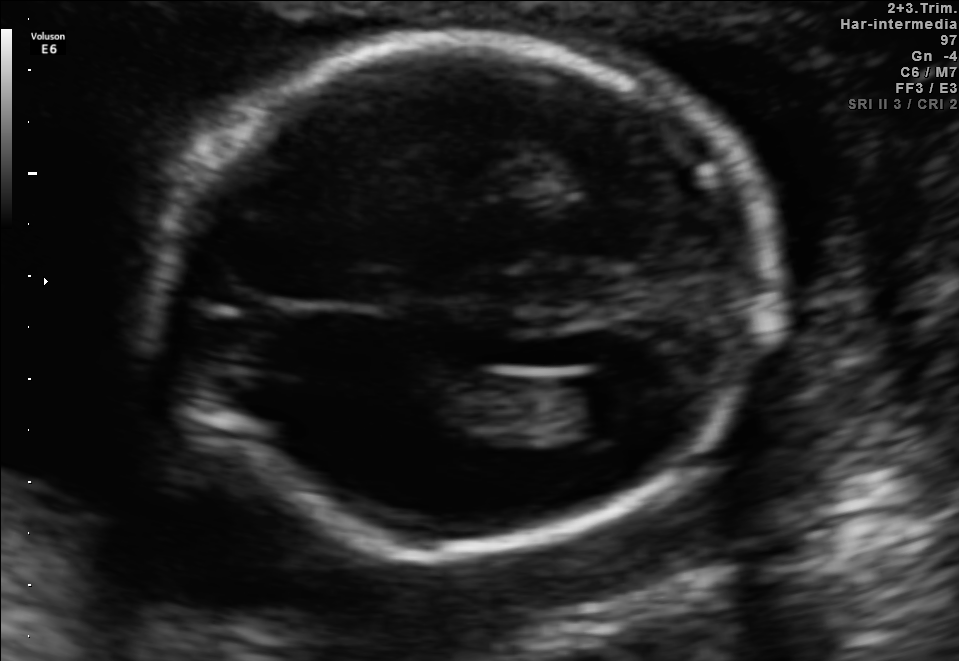
Fetal brain, trans-ventricular plane. Locate the lateral ventricle.

Lateral ventricle: [565,362,660,434]